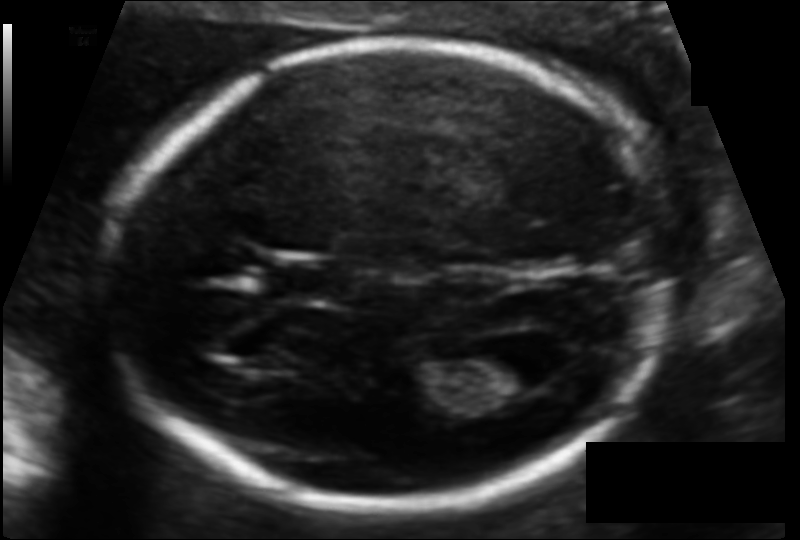
Fetal head ultrasound. Image width: 82.6 mm. Locate the fetal head and, if visible, the cavum septum pellucidum (CSP) and lateral ventricle (LV). Give bounding boxes as [x1,y1,x2,y2].

Head: [101,40,667,507]
CSP: [270,261,337,302]
Lateral ventricle: [465,332,558,408]